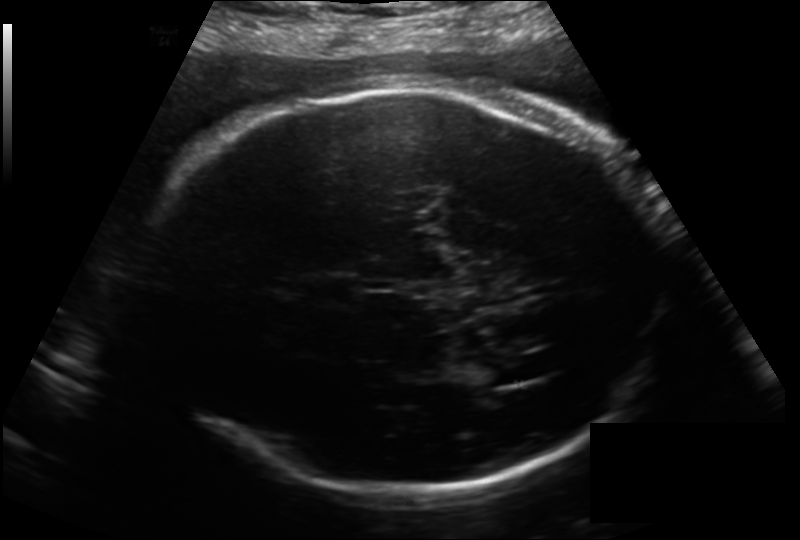
Fetal head ultrasound. Image width: 171.3 mm. Where is the fetal head?

Head bounding box: [148,84,660,500]